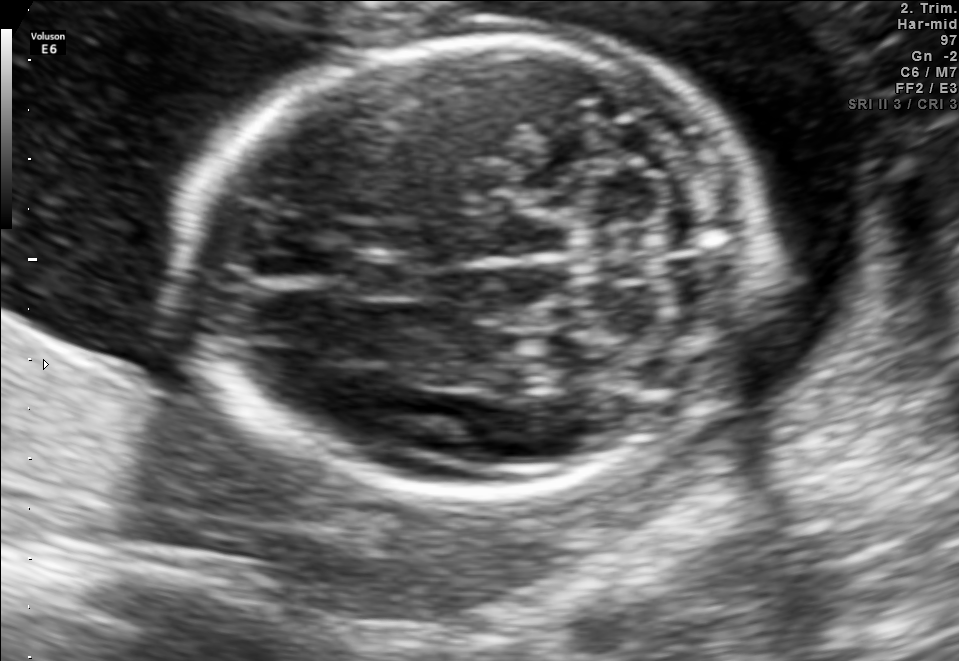
Classify this ultrasound image as one of these — fetal abdomen, fetal brain, fetal femur, fetal thorax, maternal cervix, or other. If it's fetal brain and one of the three standard brain planes (trans-thalamic, trans-cerebellum, trans-ventricular), name which.

Fetal brain (trans-cerebellum plane)